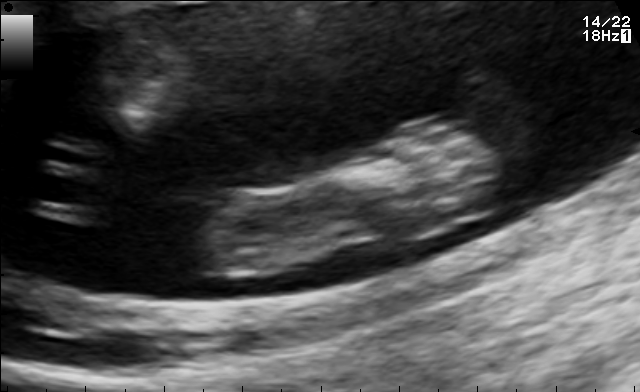
This is a 2D ultrasound frame. Does it show fetal abdomen, fetal brain, fetal femur, fetal thorax, maternal cervix, or other? If it's fetal brain and one of the three standard brain planes (trans-thalamic, trans-cerebellum, trans-ventricular), name which.

Other